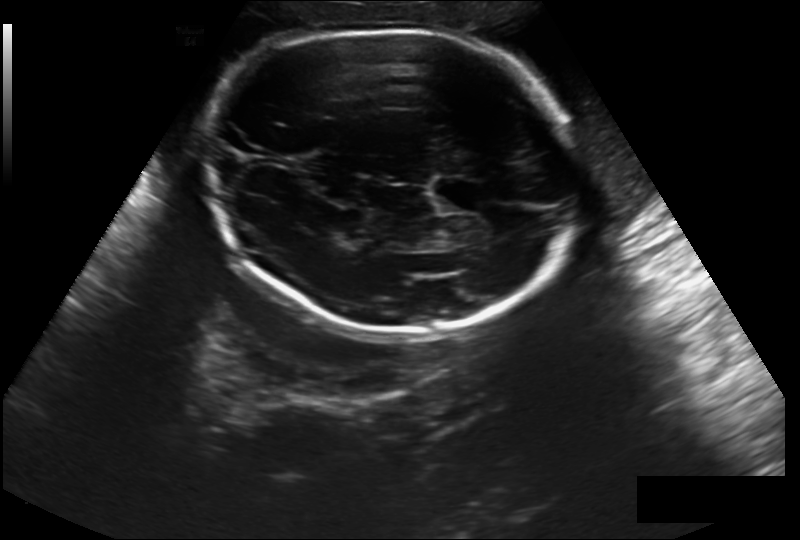
Fetal head ultrasound. Image width: 195.6 mm. Locate the fetal head and, if visible, the cavum septum pellucidum (CSP) and lateral ventricle (LV). Give bounding boxes as [x1,y1,x2,y2].

Head: [201,29,579,336]